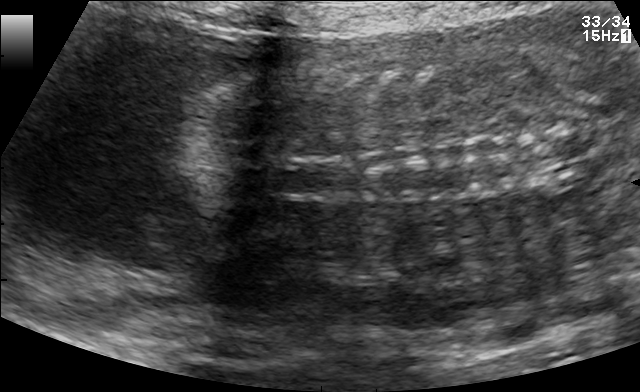
This is a 2D ultrasound frame. Does it show fetal abdomen, fetal brain, fetal femur, fetal thorax, maternal cervix, or other? If it's fetal brain and one of the three standard brain planes (trans-thalamic, trans-cerebellum, trans-ventricular), name which.

Other